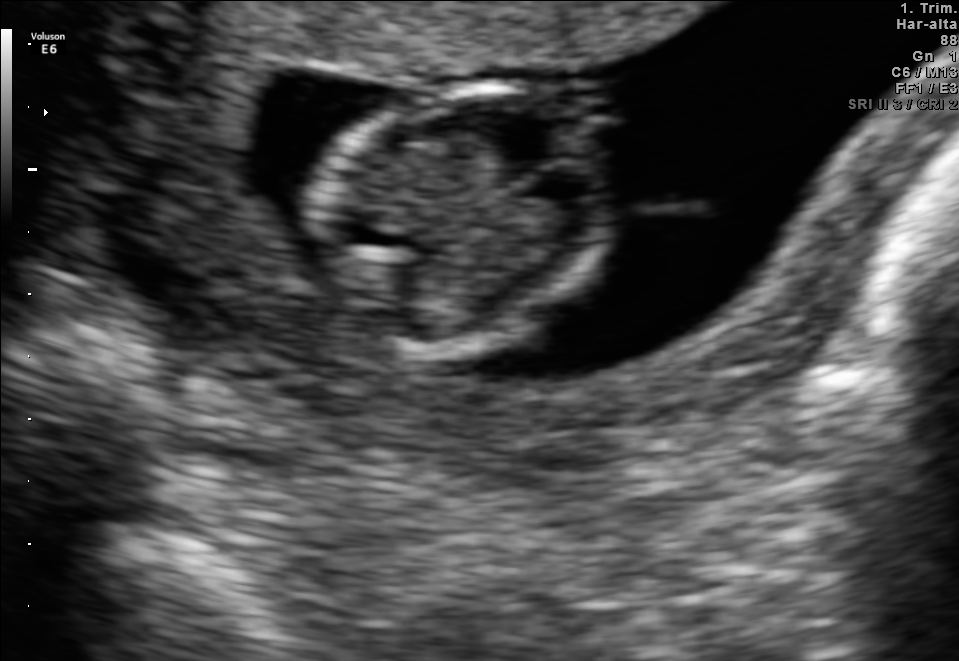
Fetal brain, trans-thalamic plane. Give [x1,y1,x2,y2] bounding boxes for each visible structure among: fetal head, CSP, LV.

Head: [302,87,615,348]